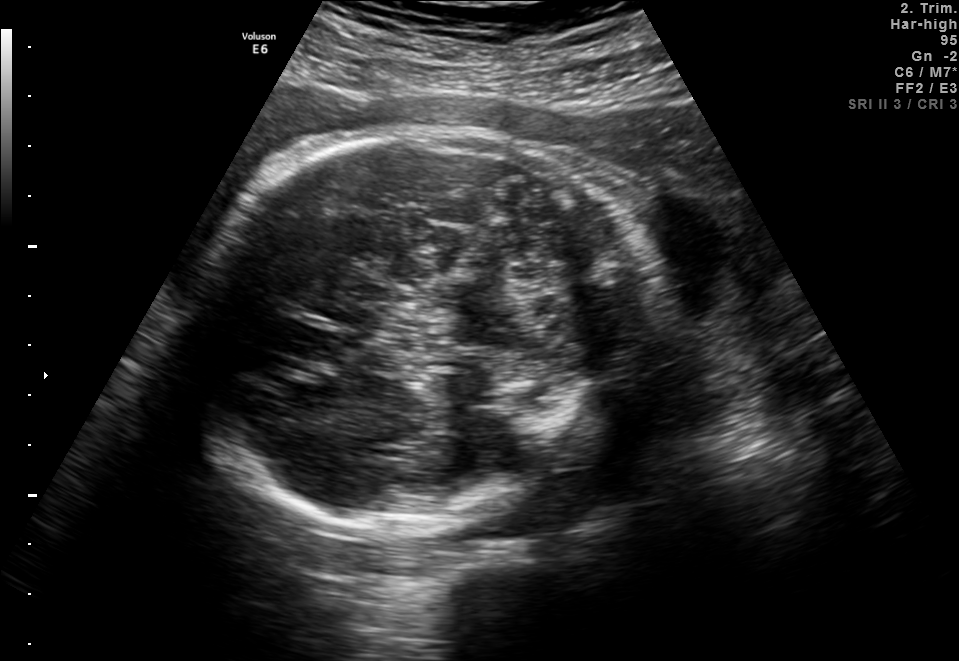
Which standard ultrasound plane is shown: fetal abdomen, fetal brain, fetal femur, fetal thorax, maternal cervix, or other? If it's fetal brain and one of the three standard brain planes (trans-thalamic, trans-cerebellum, trans-ventricular), name which.

Fetal brain (trans-thalamic plane)